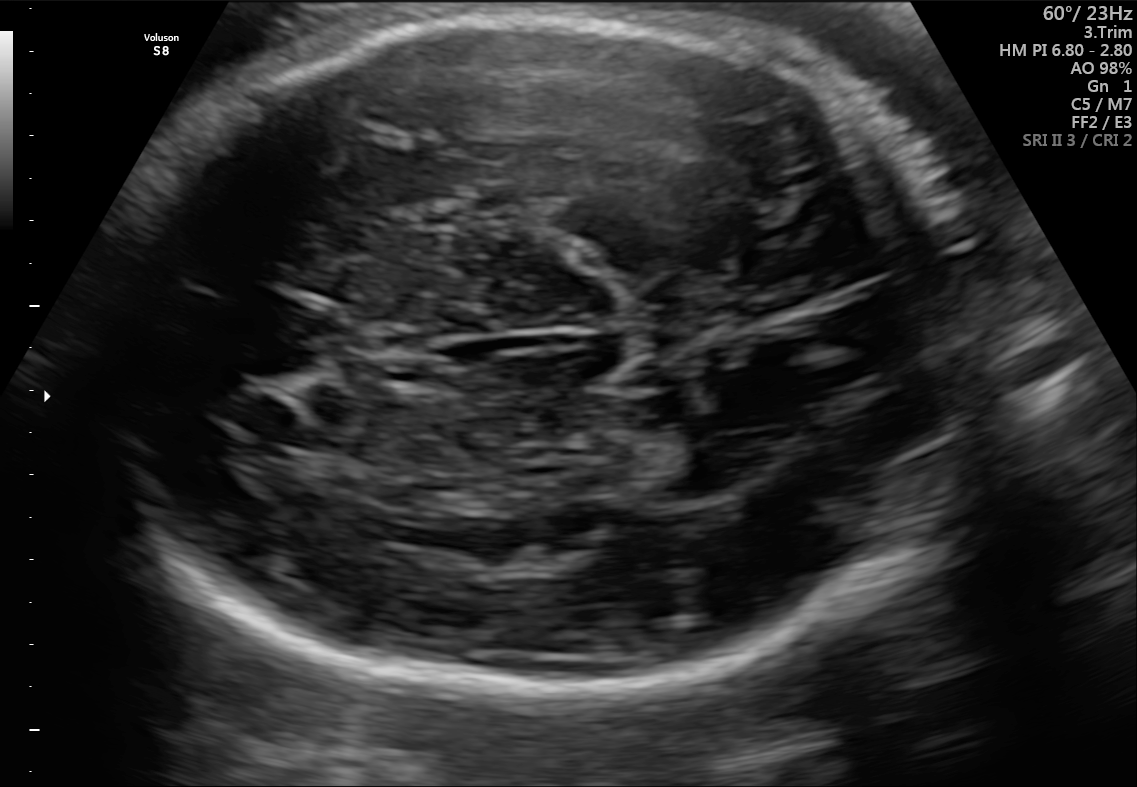
In this fetal brain, trans-thalamic plane, give bounding boxes for the head outline, cavum septum pellucidum (CSP), and lateral ventricle (LV), where visible.

Head: [75,12,1003,701]